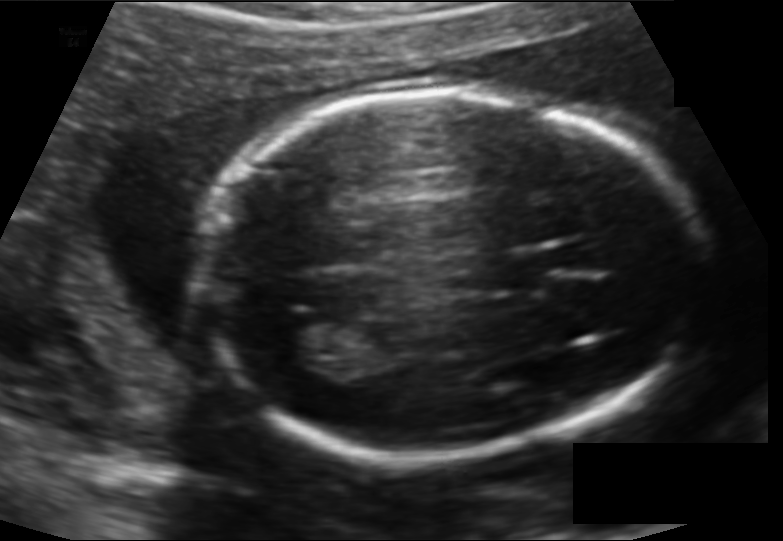
Fetal head ultrasound. Image width: 100.2 mm. Where is the lateral ventricle?

Lateral ventricle bounding box: [264,308,343,370]